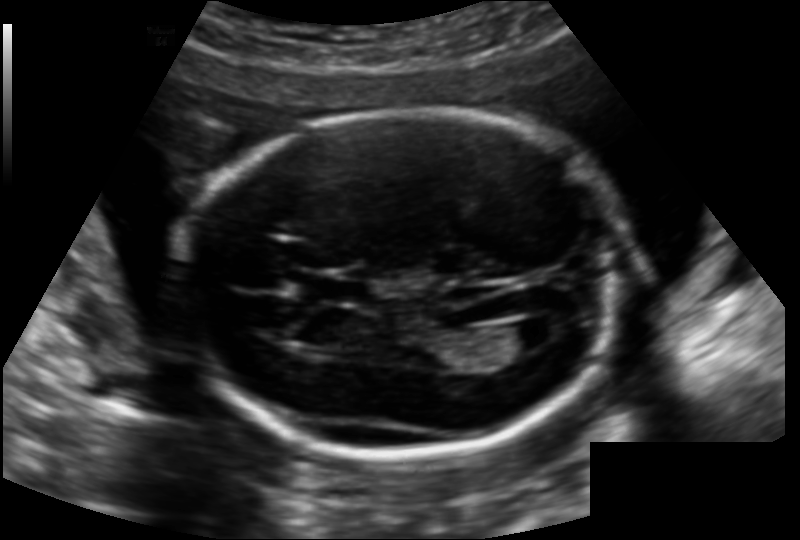
Fetal head ultrasound. Image width: 113.4 mm. Where is the cavum septum pellucidum?

CSP bounding box: [302,274,368,305]